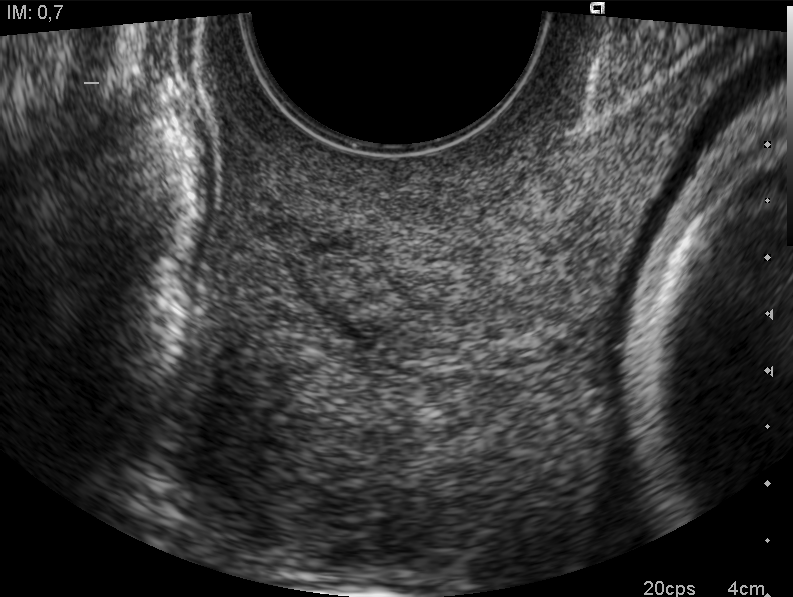
Identify the standard plane in this ultrasound image: fetal abdomen, fetal brain, fetal femur, fetal thorax, maternal cervix, or other. If it's fetal brain and one of the three standard brain planes (trans-thalamic, trans-cerebellum, trans-ventricular), name which.

Maternal cervix